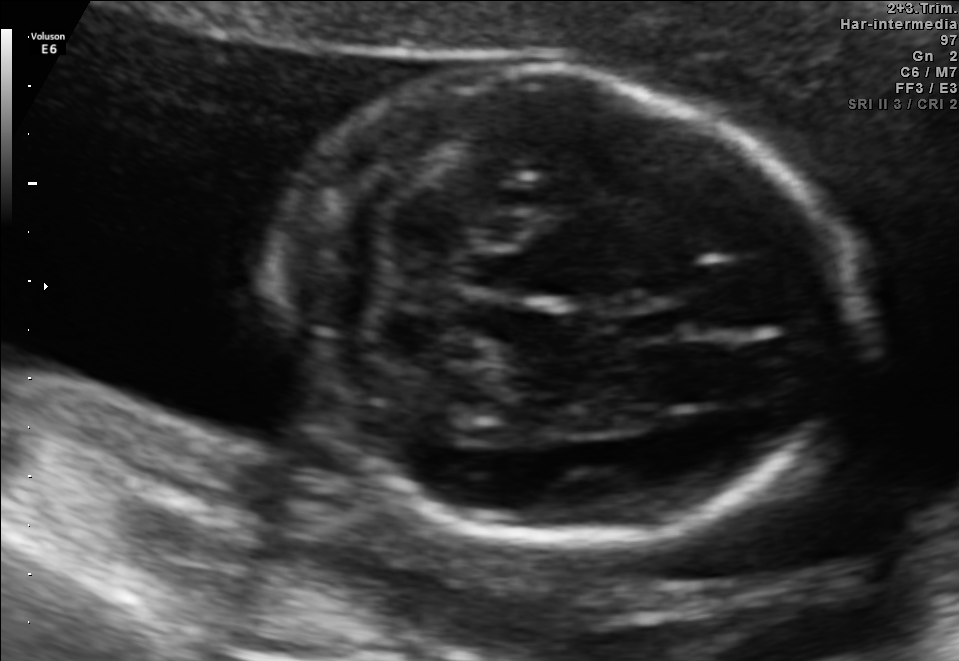
Fetal brain, trans-cerebellum plane. Where is the cavum septum pellucidum?

CSP bounding box: [621,299,693,345]